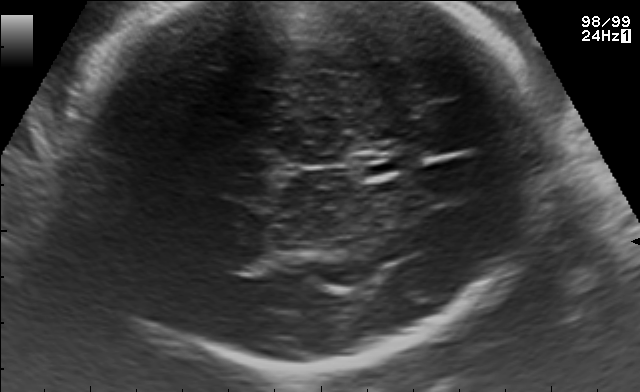
Fetal brain, trans-thalamic plane. Locate the cavum septum pellucidum (CSP) and lateral ventricle (LV), if visible. Give bounding boxes as [x1,y1,x2,y2].

CSP: [356,152,406,178]